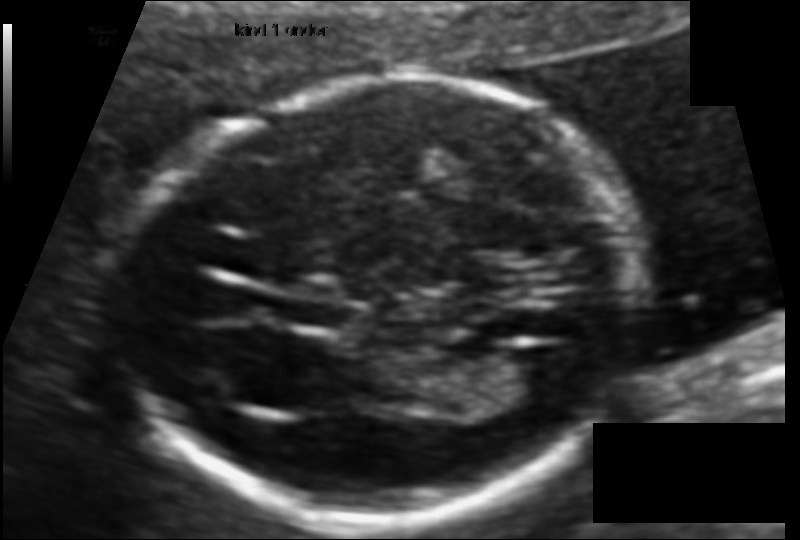
Fetal head ultrasound. Image width: 75.7 mm. Locate the lateral ventricle.

Lateral ventricle: [498,342,581,400]